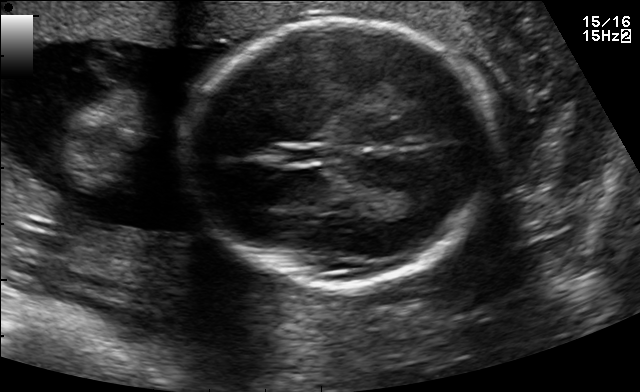
Fetal brain, trans-thalamic plane. Locate the cavum septum pellucidum.

CSP: [280,144,331,165]